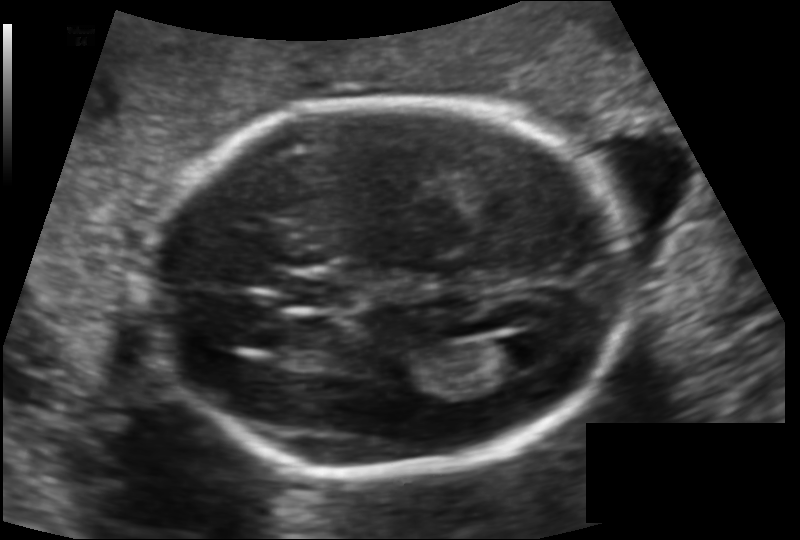
Fetal head ultrasound. Image width: 100.1 mm. Where is the cavum septum pellucidum?

CSP bounding box: [282,275,359,308]